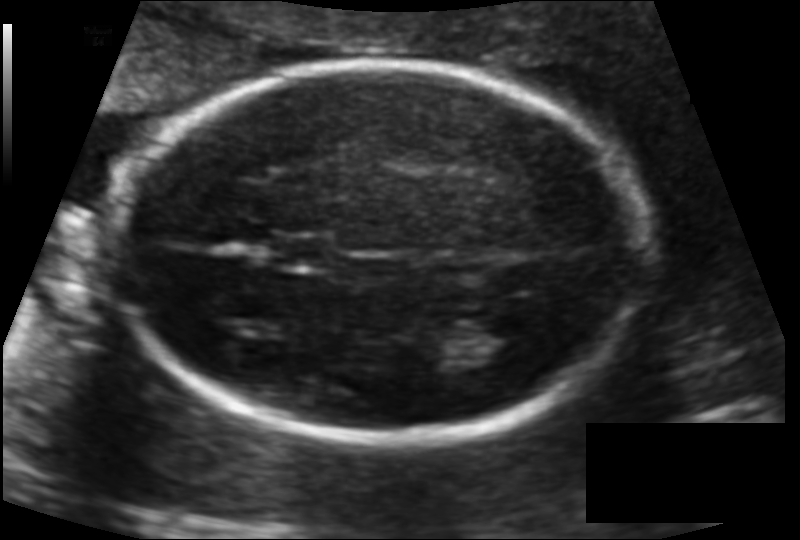
Fetal head ultrasound. Image width: 91.7 mm. Where is the fetal head?

Head bounding box: [114,60,644,444]